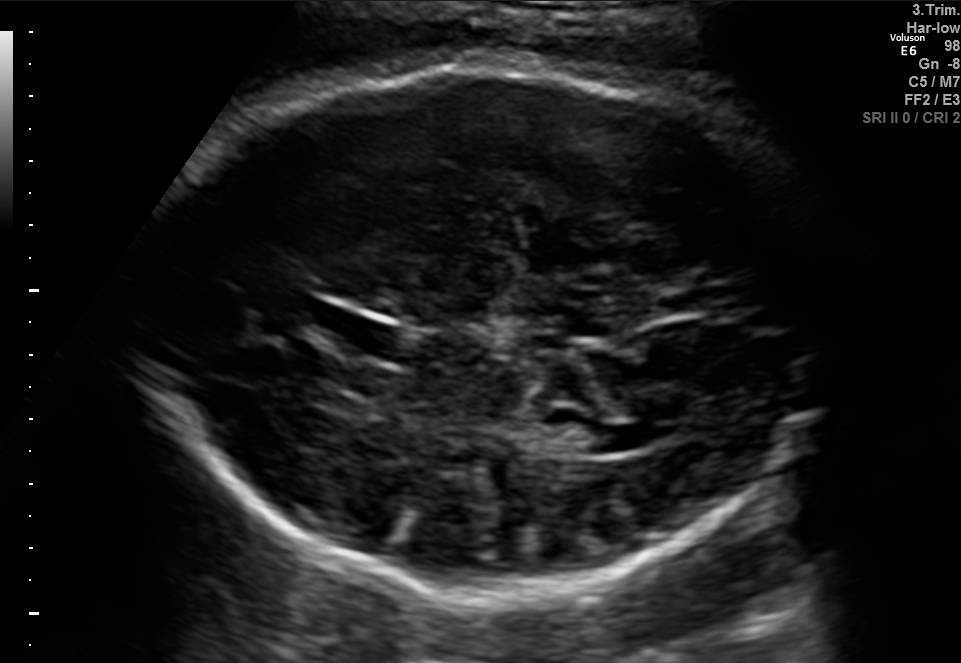
Fetal brain, trans-thalamic plane. Locate the fetal head.

Head: [131,70,830,589]